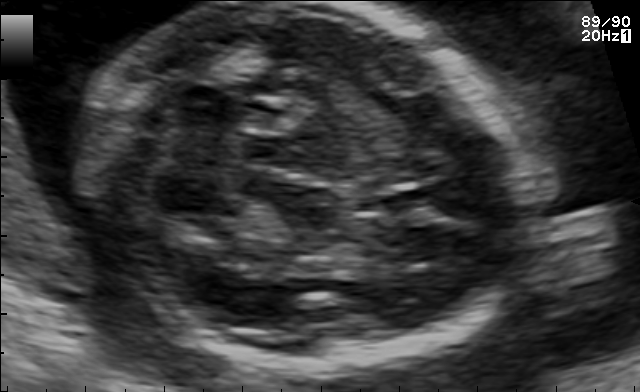
Fetal brain, trans-cerebellum plane. Where is the fetal head?

Head bounding box: [89,1,519,369]